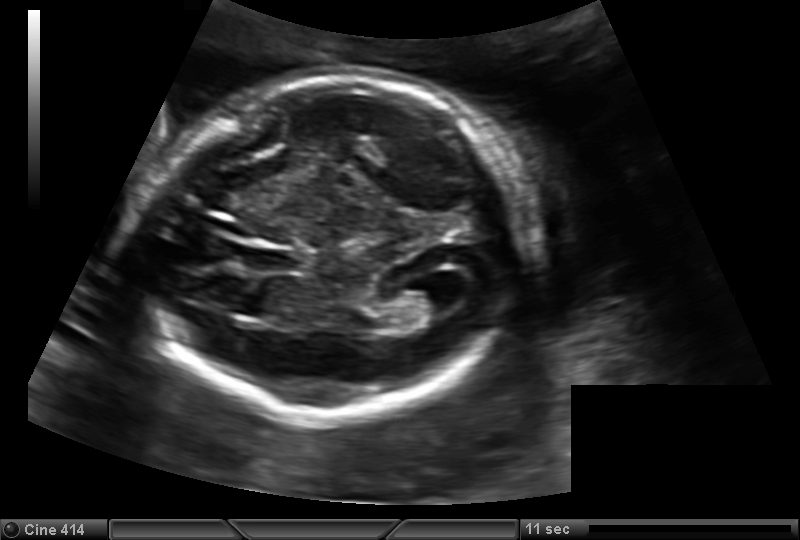
Measure the fetal head circumference shown in this ultrasound image. Image width: 120.0 mm.

Head circumference: 183.5 mm.